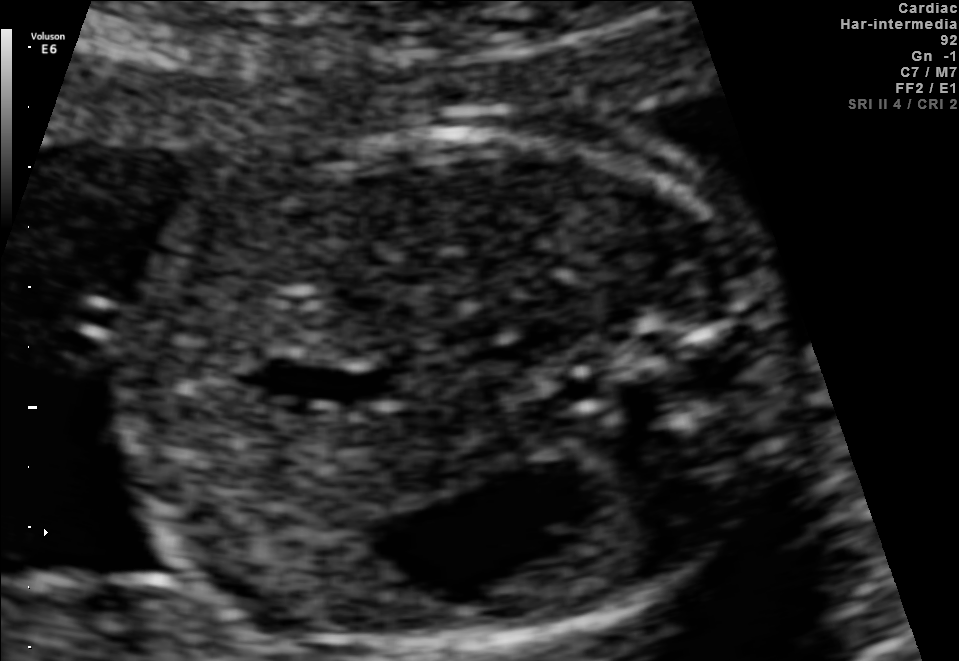
This is a 2D ultrasound frame. Does it show fetal abdomen, fetal brain, fetal femur, fetal thorax, maternal cervix, or other? If it's fetal brain and one of the three standard brain planes (trans-thalamic, trans-cerebellum, trans-ventricular), name which.

Fetal abdomen